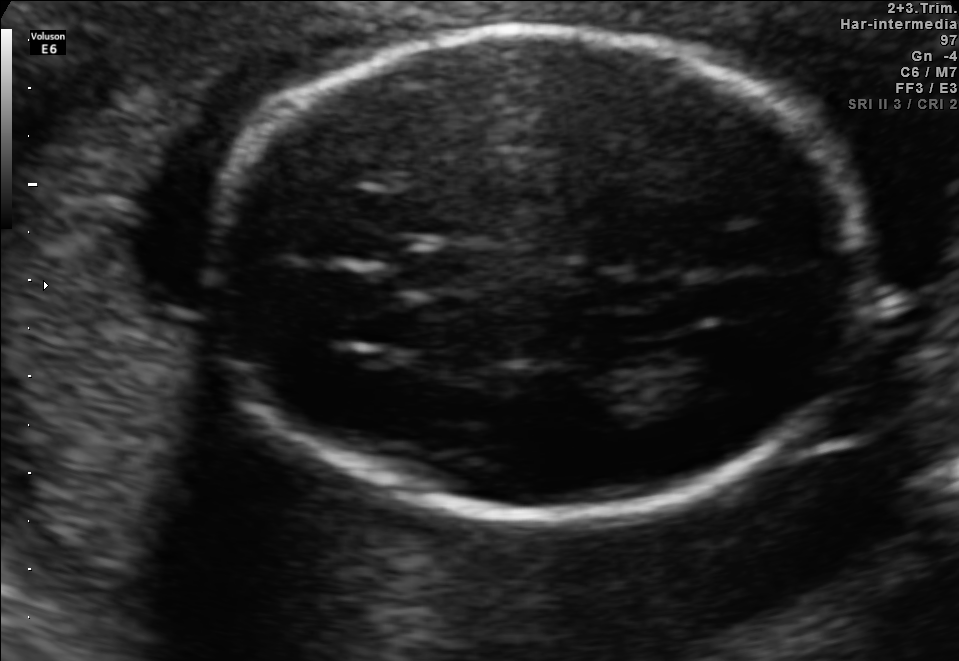
Fetal brain, trans-thalamic plane. Give [x1,y1,x2,y2] bounding boxes for each visible structure among: fetal head, CSP, LV.

Head: [211,31,862,516]
CSP: [398,246,483,295]